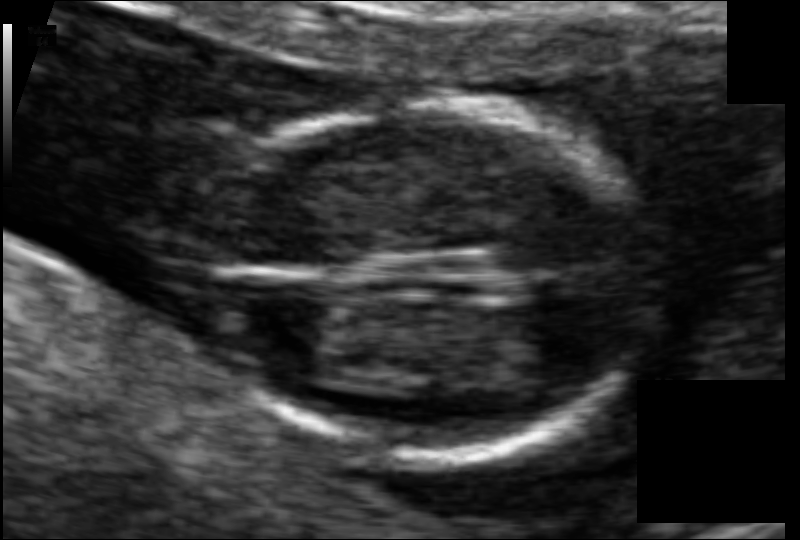
What is the fetal head circumference? Image width is 51.8 mm.

84.0 mm